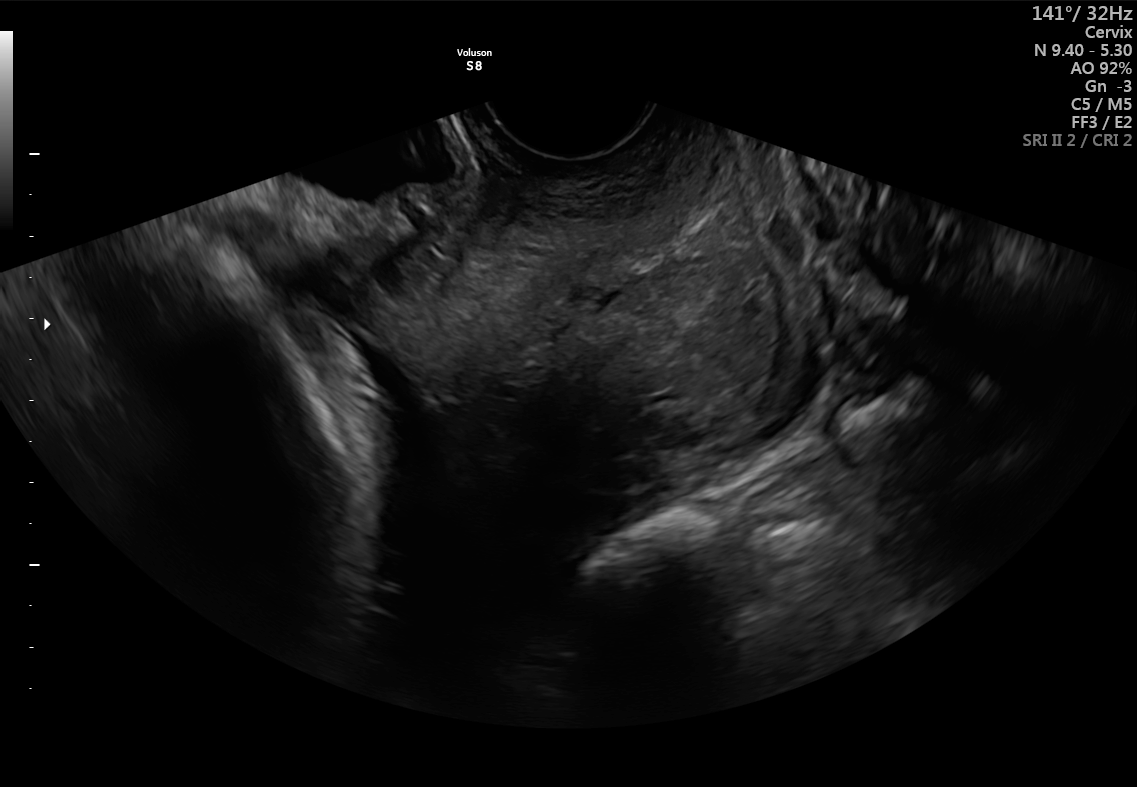
Which standard ultrasound plane is shown: fetal abdomen, fetal brain, fetal femur, fetal thorax, maternal cervix, or other? If it's fetal brain and one of the three standard brain planes (trans-thalamic, trans-cerebellum, trans-ventricular), name which.

Maternal cervix